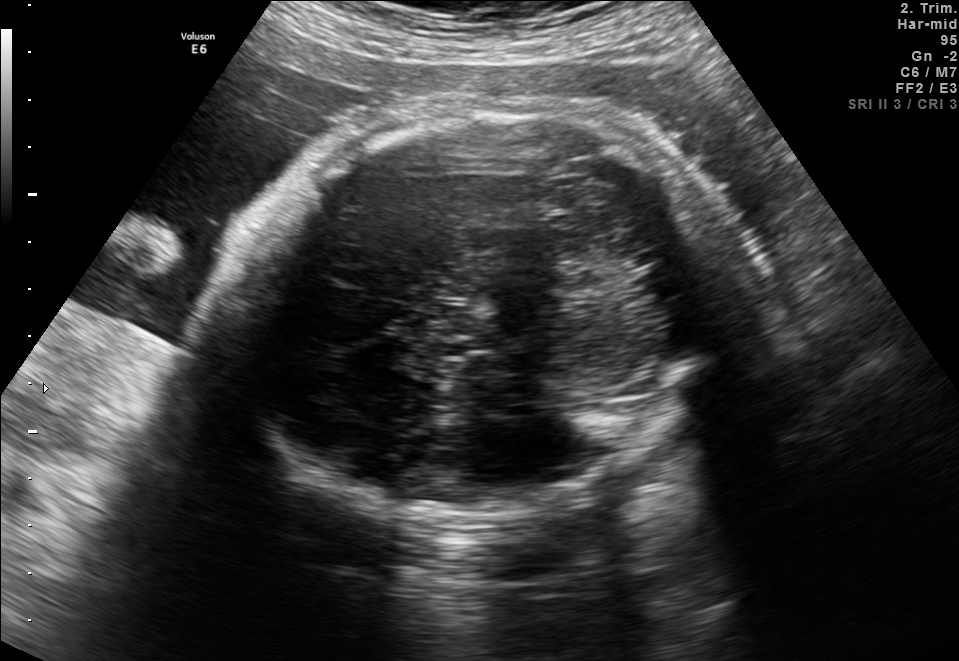
Fetal brain, trans-cerebellum plane. Give [x1,y1,x2,y2] bounding boxes for each visible structure among: fetal head, CSP, LV.

Head: [240,103,729,518]